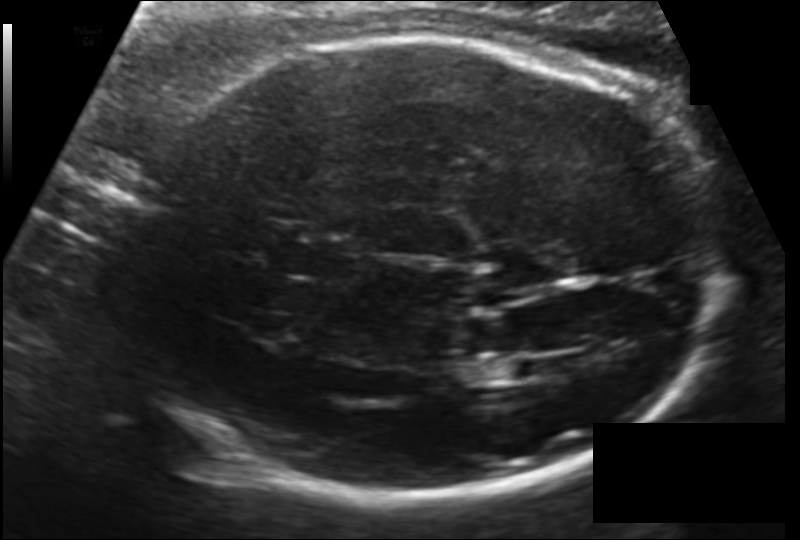
From this fetal ultrasound, estimate the head circumference (image width 120.6 mm).

Head circumference: 258.8 mm.